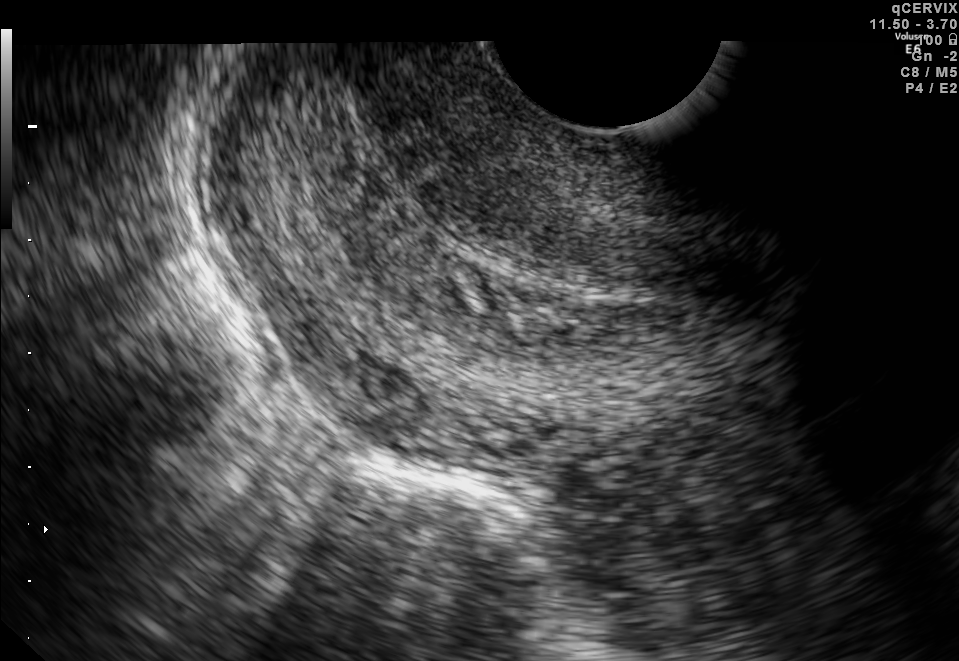
Identify the standard plane in this ultrasound image: fetal abdomen, fetal brain, fetal femur, fetal thorax, maternal cervix, or other. If it's fetal brain and one of the three standard brain planes (trans-thalamic, trans-cerebellum, trans-ventricular), name which.

Maternal cervix